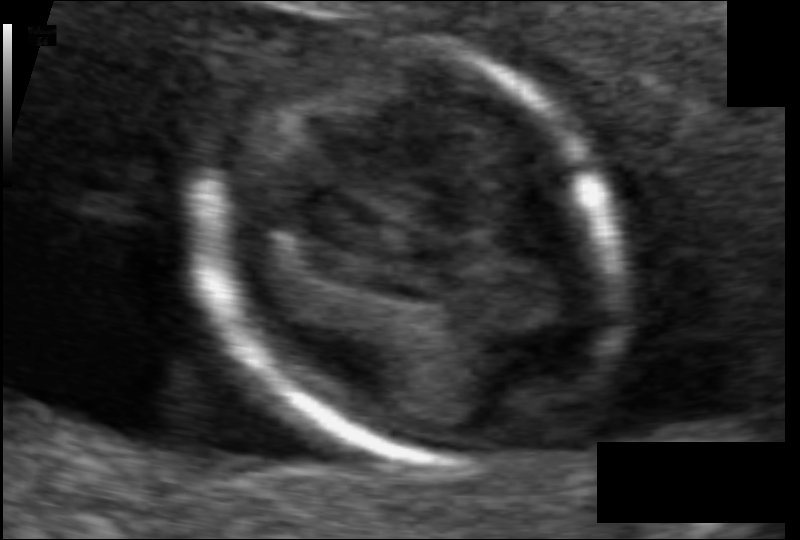
From this fetal ultrasound, estimate the head circumference (image width 48.9 mm).

Head circumference: 82.6 mm.